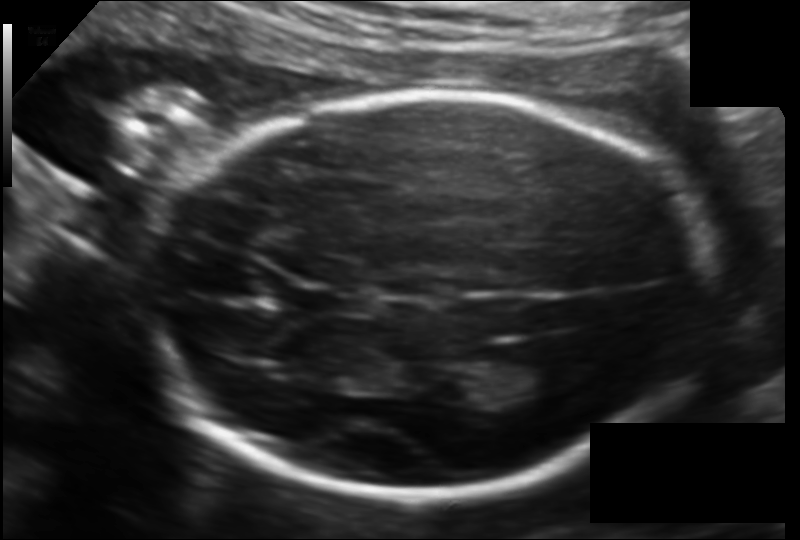
From this fetal ultrasound, estimate the head circumference (image width 103.8 mm).

Head circumference: 200.5 mm.